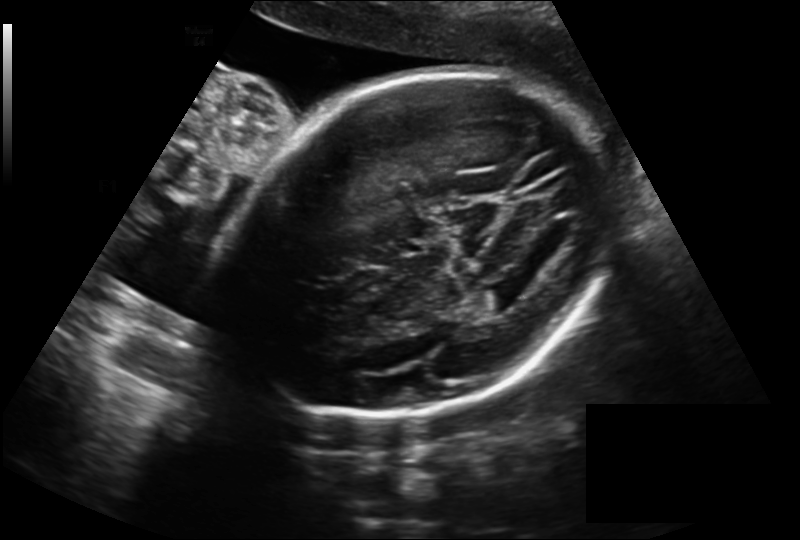
In this fetal head ultrasound, give bounding boxes for the head outline, cavum septum pellucidum (CSP), and lateral ventricle (LV), where visible. Image width: 179.9 mm.

Head: [227,74,613,419]
Lateral ventricle: [475,270,531,318]